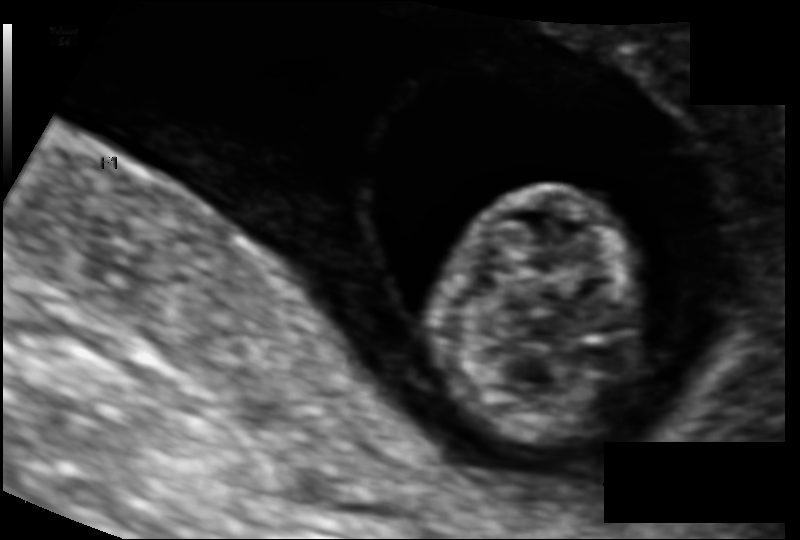
Fetal head ultrasound. Image width: 75.4 mm. Locate the fetal head and, if visible, the cavum septum pellucidum (CSP) and lateral ventricle (LV). Give bounding boxes as [x1,y1,x2,y2].

Head: [435,185,643,444]